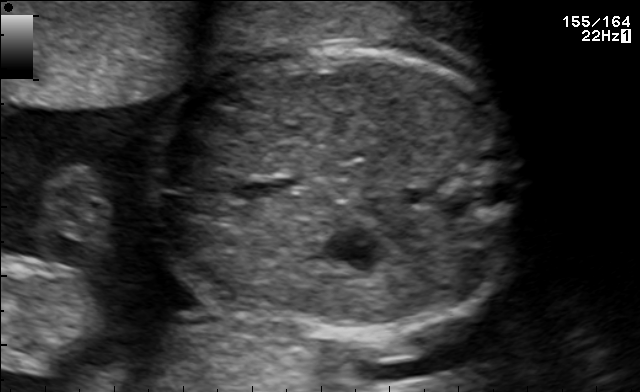
Which standard ultrasound plane is shown: fetal abdomen, fetal brain, fetal femur, fetal thorax, maternal cervix, or other? If it's fetal brain and one of the three standard brain planes (trans-thalamic, trans-cerebellum, trans-ventricular), name which.

Fetal abdomen